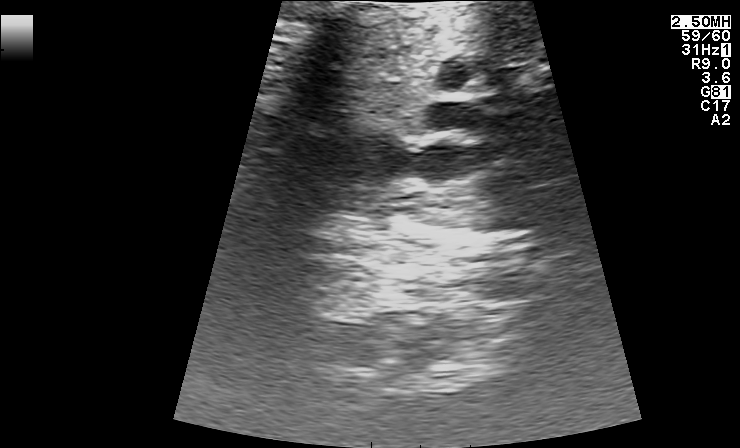
Which standard ultrasound plane is shown: fetal abdomen, fetal brain, fetal femur, fetal thorax, maternal cervix, or other? If it's fetal brain and one of the three standard brain planes (trans-thalamic, trans-cerebellum, trans-ventricular), name which.

Other